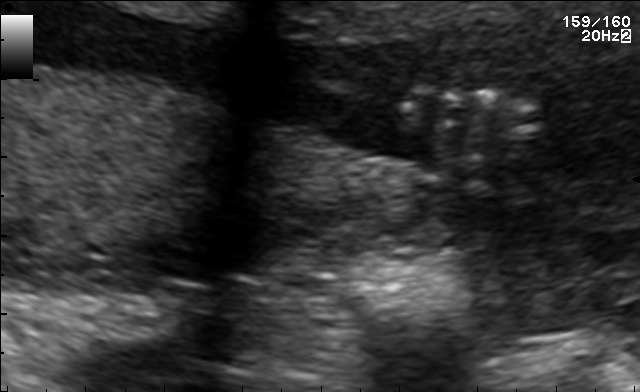
Which standard ultrasound plane is shown: fetal abdomen, fetal brain, fetal femur, fetal thorax, maternal cervix, or other? If it's fetal brain and one of the three standard brain planes (trans-thalamic, trans-cerebellum, trans-ventricular), name which.

Other